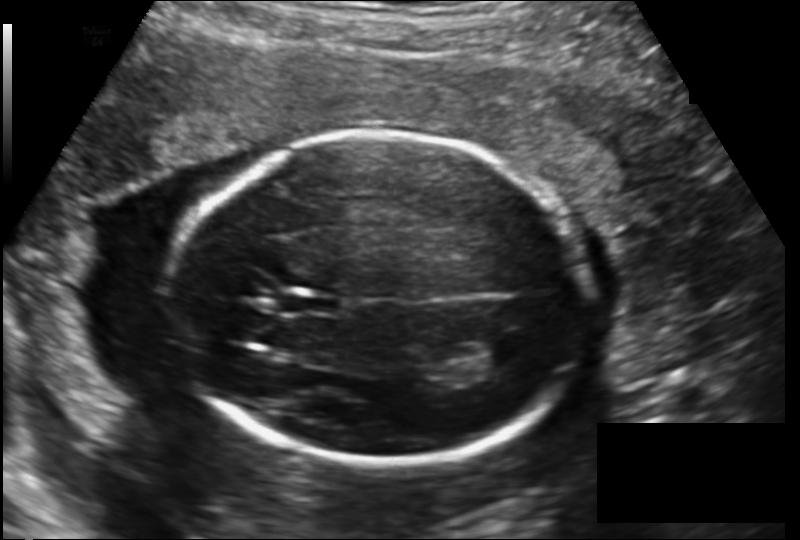
Estimate the fetal head circumference from this 2D ultrasound.

Head circumference: 199.3 mm (image width 130.6 mm).